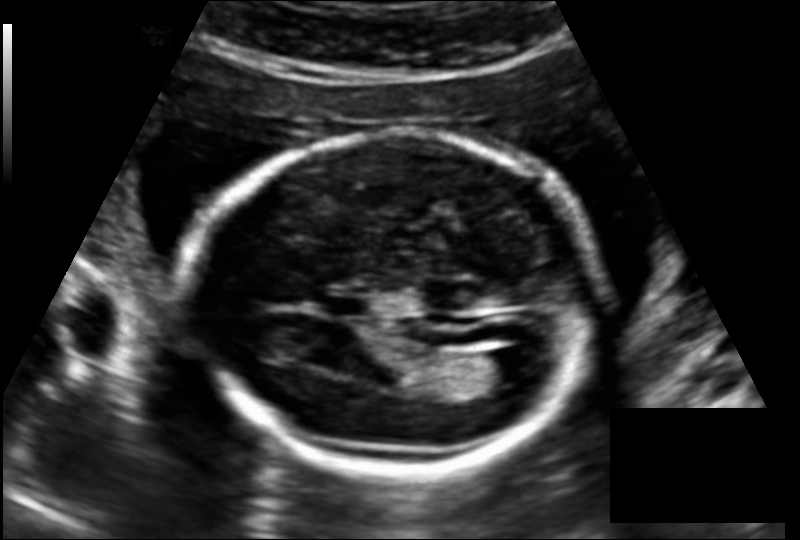
Fetal head ultrasound. Image width: 115.9 mm. Where is the fetal head?

Head bounding box: [191,131,602,473]